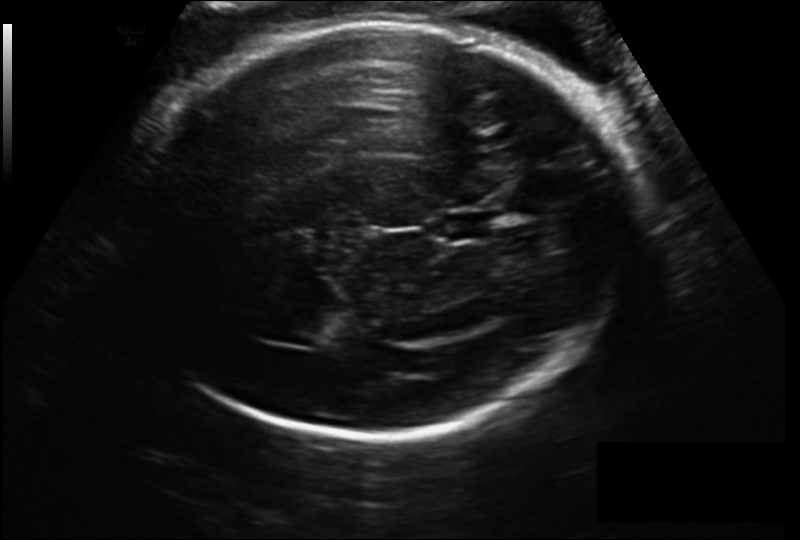
Fetal head ultrasound. Image width: 164.9 mm. Locate the cavum septum pellucidum.

CSP: [432,208,498,244]